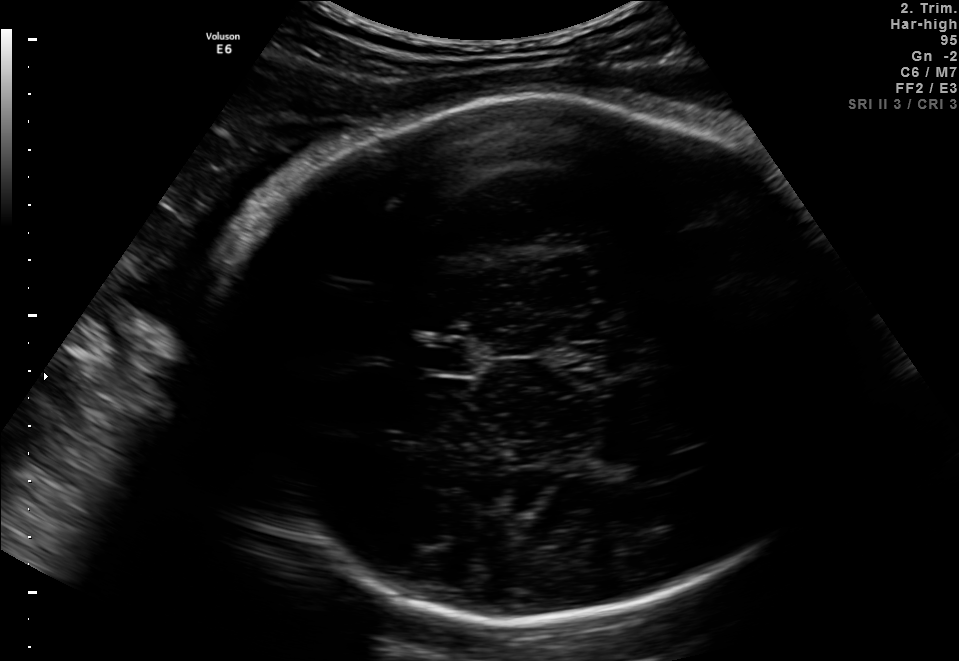
Fetal brain, trans-thalamic plane. Locate the fetal head and, if visible, the cavum septum pellucidum (CSP) and lateral ventricle (LV). Give bounding boxes as [x1,y1,x2,y2].

Head: [204,92,851,615]
CSP: [416,339,476,376]
Lateral ventricle: [611,452,686,493]